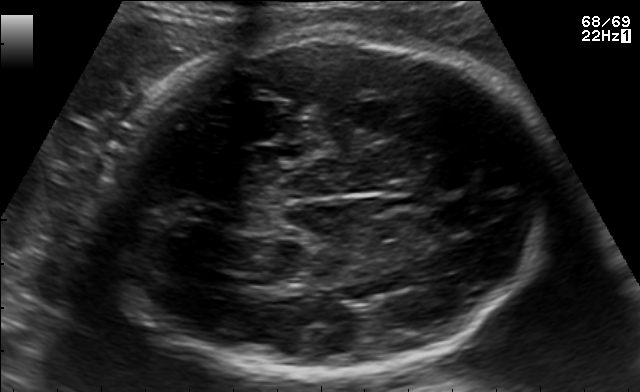
In this fetal brain, trans-thalamic plane, give bounding boxes for the head outline, cavum septum pellucidum (CSP), and lateral ventricle (LV), where visible.

Head: [102,32,550,379]